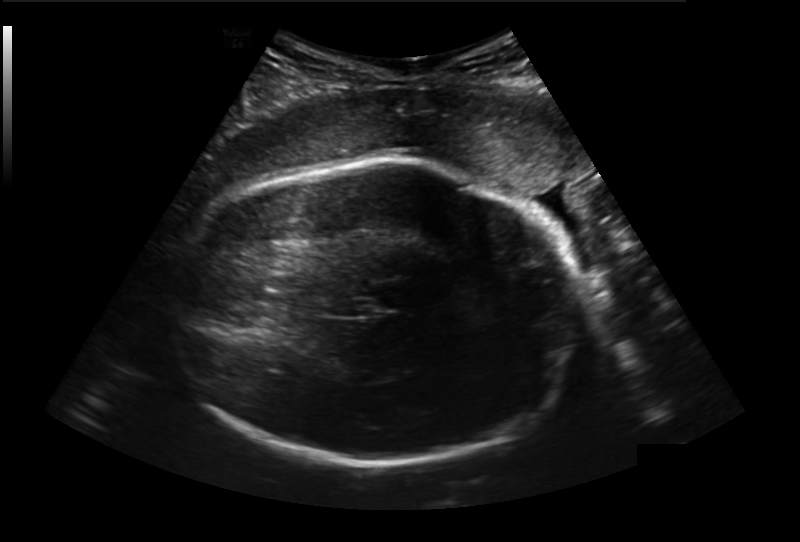
In this fetal head ultrasound, give bounding boxes for the head outline, cavum septum pellucidum (CSP), and lateral ventricle (LV), where visible. Image width: 188.7 mm.

Head: [165,158,581,464]